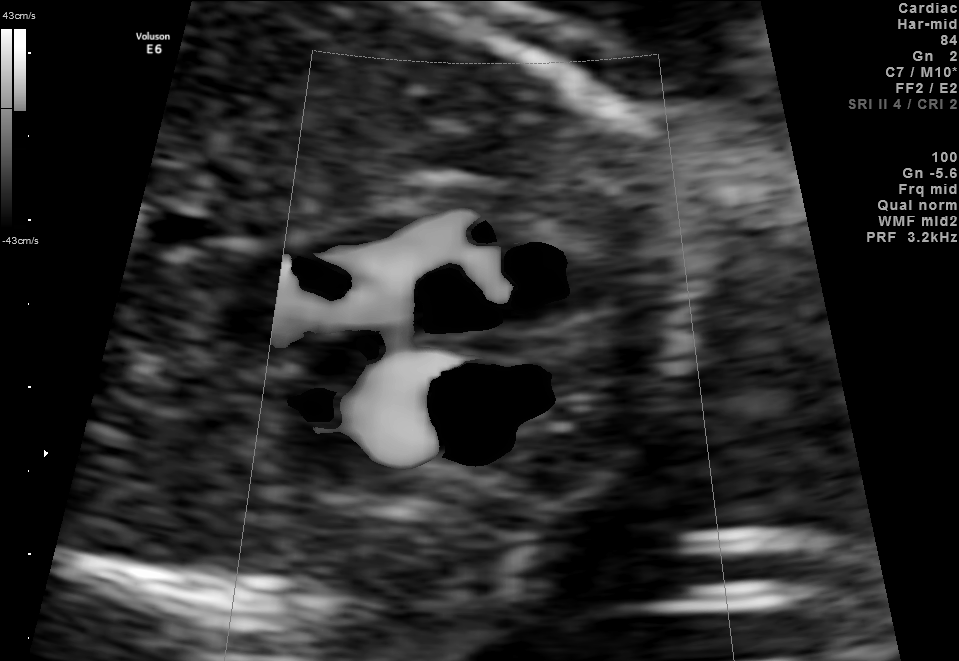
Identify the standard plane in this ultrasound image: fetal abdomen, fetal brain, fetal femur, fetal thorax, maternal cervix, or other. If it's fetal brain and one of the three standard brain planes (trans-thalamic, trans-cerebellum, trans-ventricular), name which.

Other